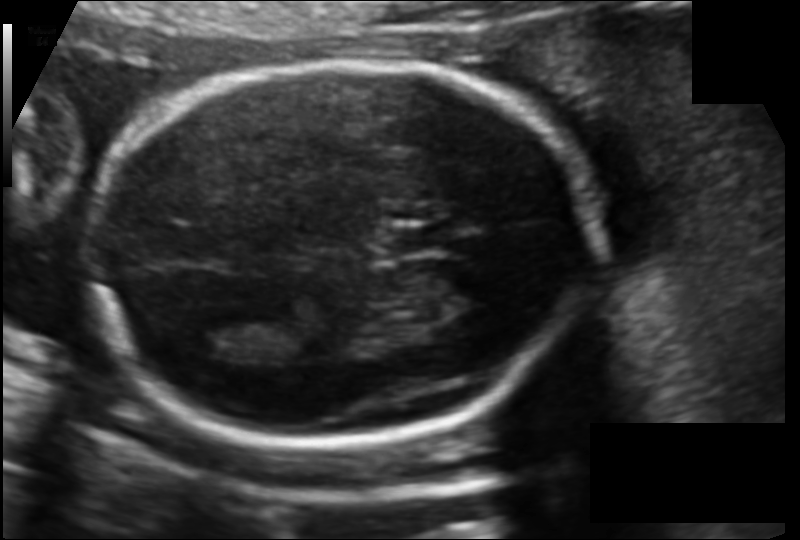
In this fetal head ultrasound, give bounding boxes for the head outline, cavum septum pellucidum (CSP), and lateral ventricle (LV), where visible. Image width: 96.2 mm.

Head: [85,64,600,440]
CSP: [379,221,455,259]
Lateral ventricle: [185,323,251,360]